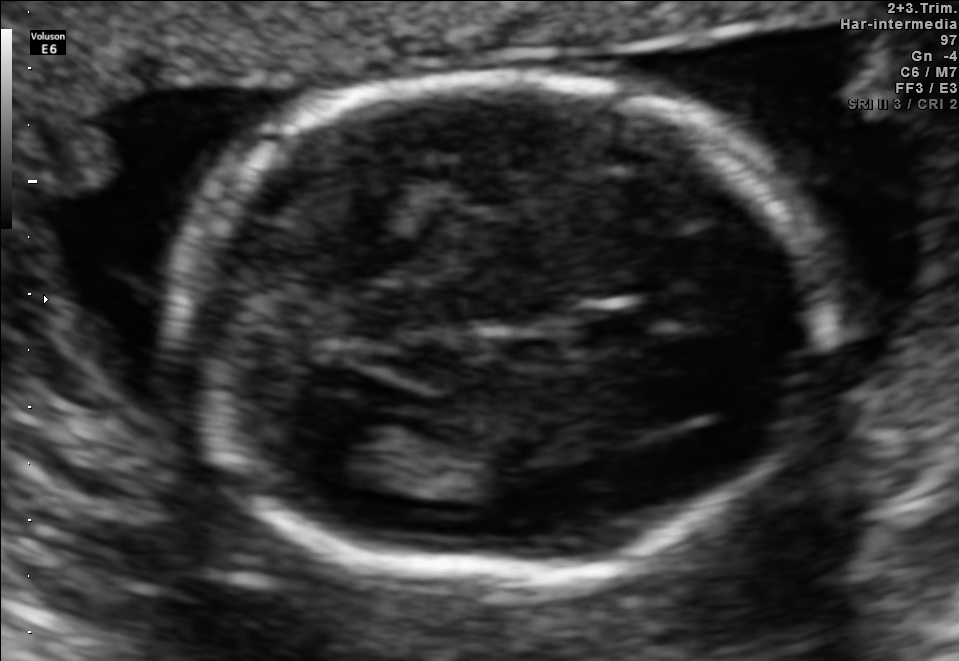
In this fetal brain, trans-thalamic plane, give the bounding box of the fetal head.

[171,74,838,577]